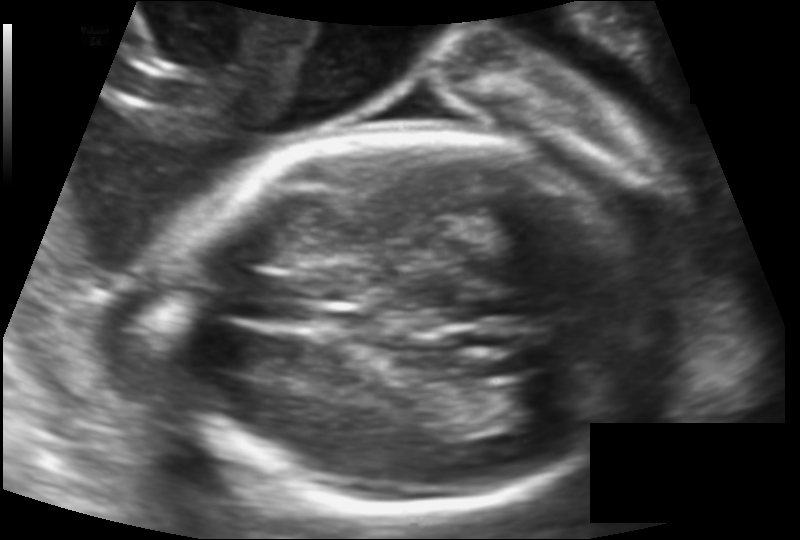
In this fetal head ultrasound, give the bounding box of the lateral ventricle. Image width: 106.2 mm.

[497,372,578,428]